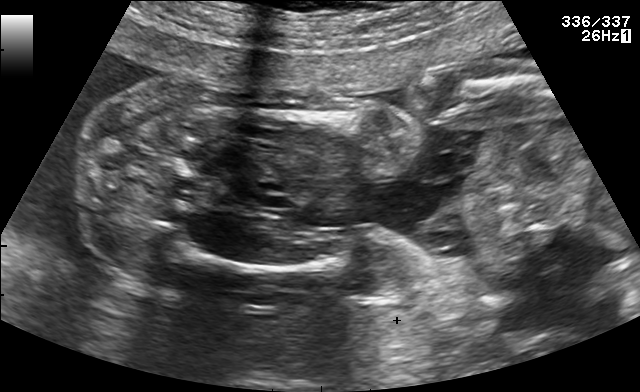
This is a 2D ultrasound frame. Does it show fetal abdomen, fetal brain, fetal femur, fetal thorax, maternal cervix, or other? If it's fetal brain and one of the three standard brain planes (trans-thalamic, trans-cerebellum, trans-ventricular), name which.

Fetal femur